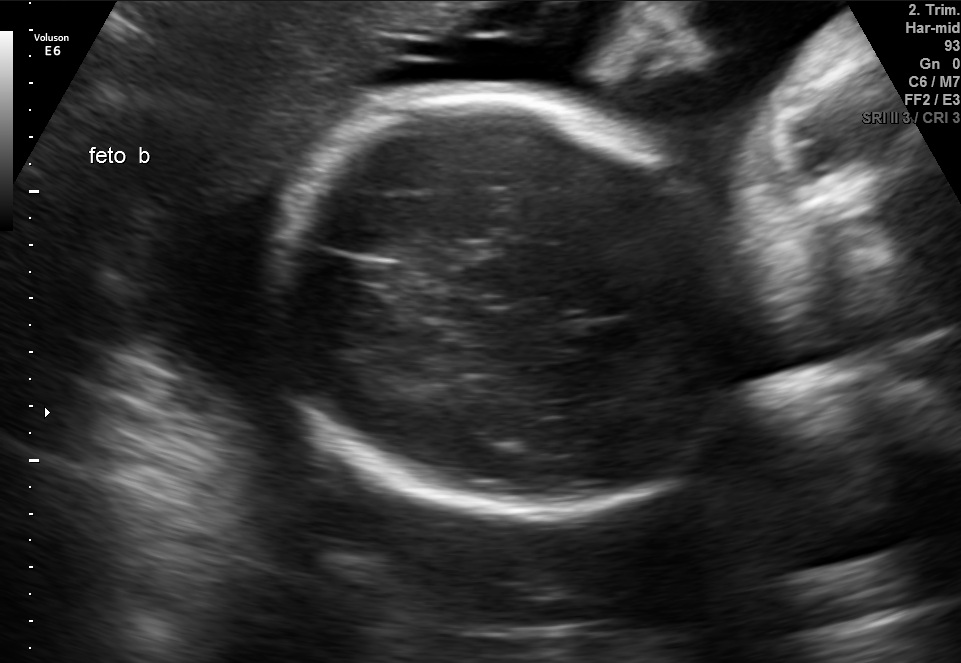
In this fetal brain, trans-thalamic plane, give bounding boxes for the head outline, cavum septum pellucidum (CSP), and lateral ventricle (LV), where visible.

Head: [272,95,752,520]